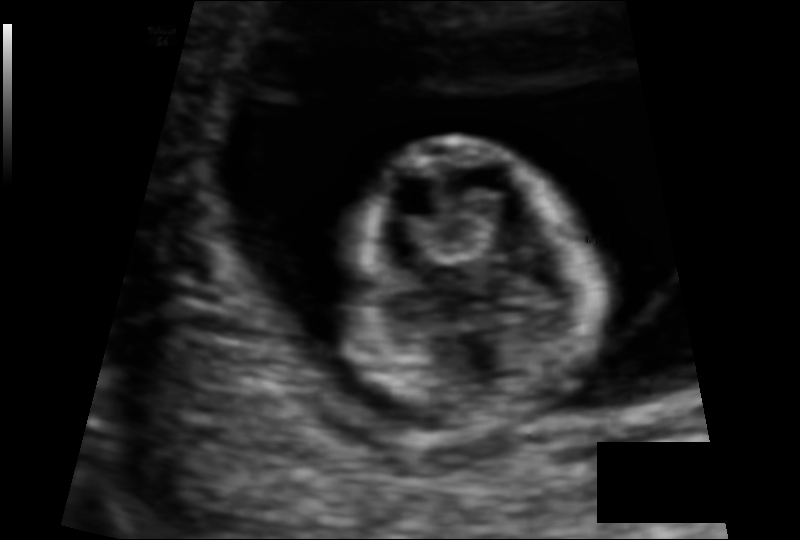
In this fetal head ultrasound, give the bounding box of the fetal head. Image width: 70.2 mm.

[349,138,596,428]